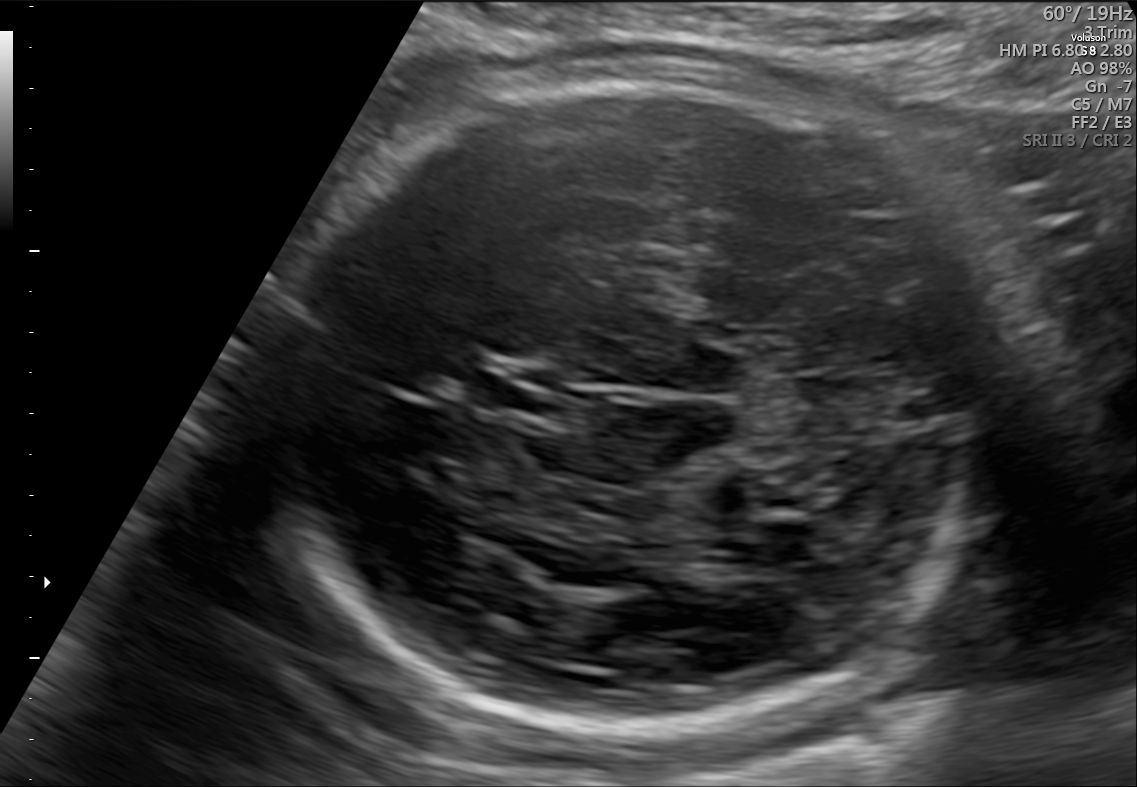
Fetal brain, trans-cerebellum plane. Locate the fetal head and, if visible, the cavum septum pellucidum (CSP) and lateral ventricle (LV). Give bounding boxes as [x1,y1,x2,y2].

Head: [268,74,983,727]
CSP: [459,366,552,422]